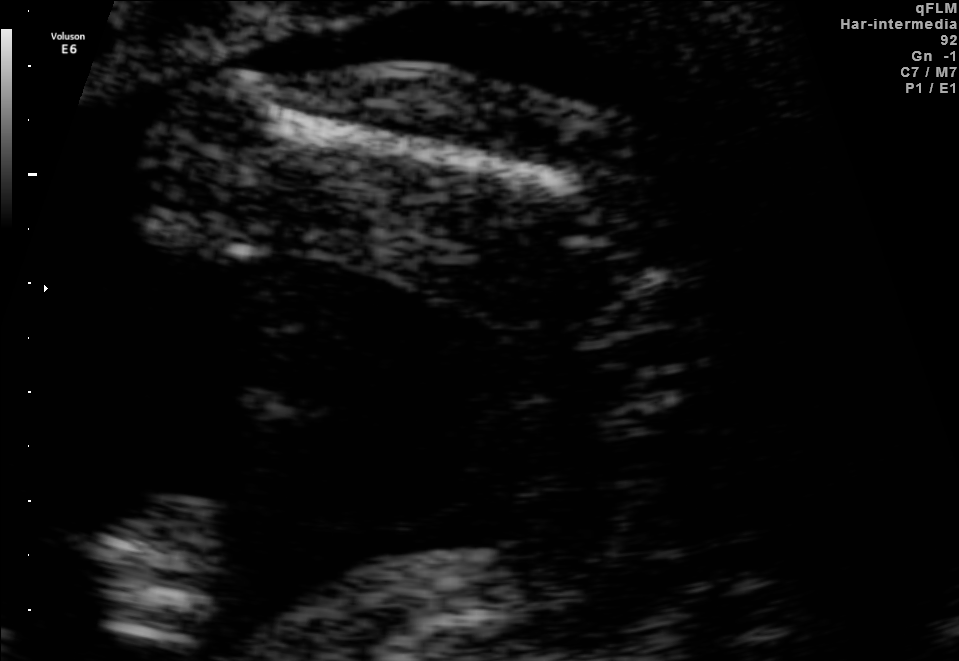
This is a 2D ultrasound frame. Does it show fetal abdomen, fetal brain, fetal femur, fetal thorax, maternal cervix, or other? If it's fetal brain and one of the three standard brain planes (trans-thalamic, trans-cerebellum, trans-ventricular), name which.

Fetal femur